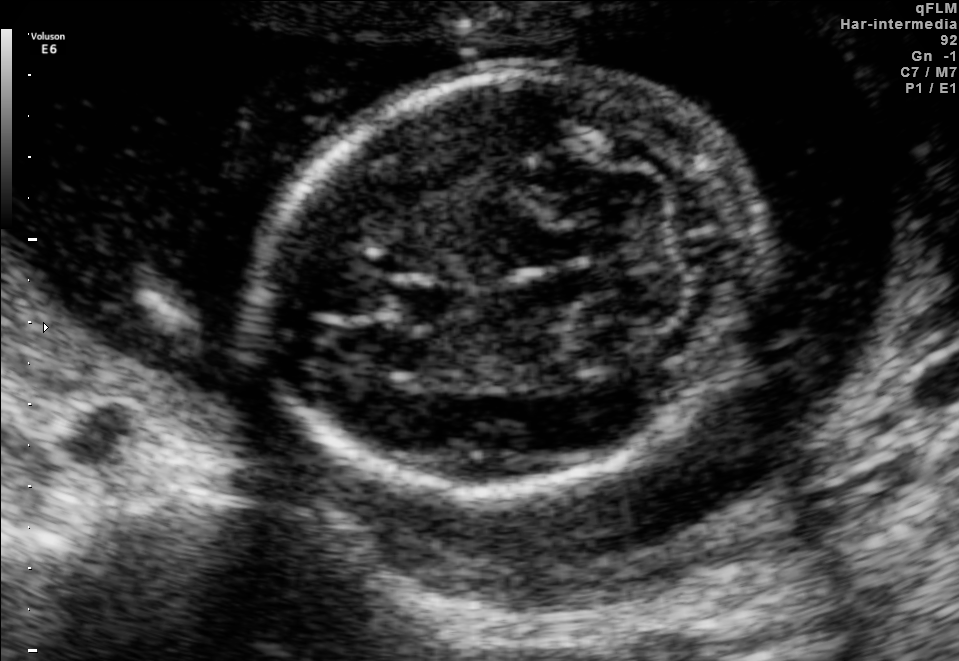
In this fetal brain, trans-cerebellum plane, give bounding boxes for the head outline, cavum septum pellucidum (CSP), and lateral ventricle (LV), where visible.

Head: [264,66,755,497]
CSP: [395,279,469,325]